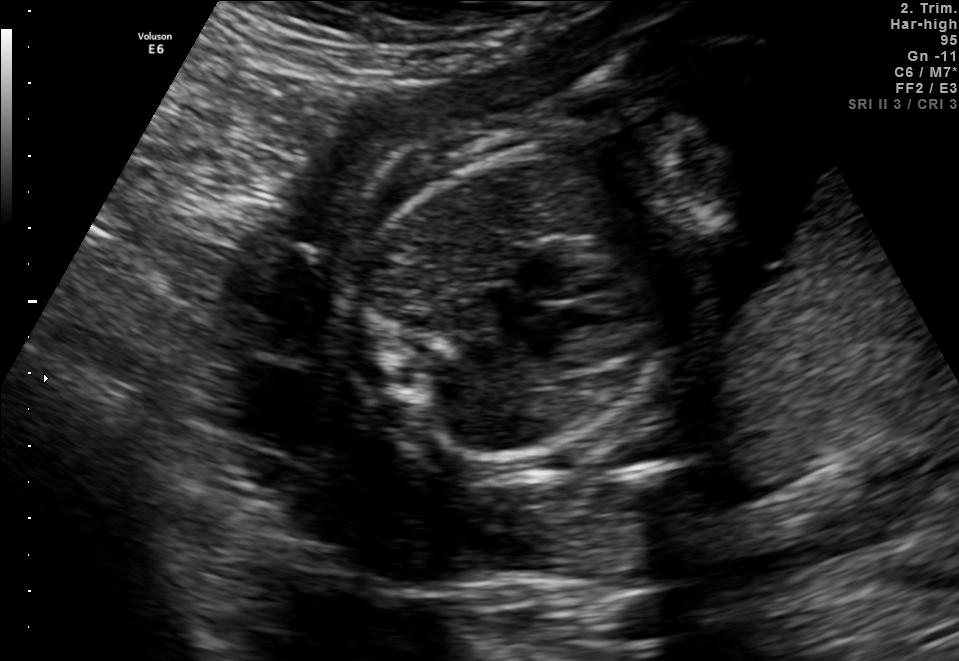
Classify this ultrasound image as one of these — fetal abdomen, fetal brain, fetal femur, fetal thorax, maternal cervix, or other. If it's fetal brain and one of the three standard brain planes (trans-thalamic, trans-cerebellum, trans-ventricular), name which.

Fetal thorax